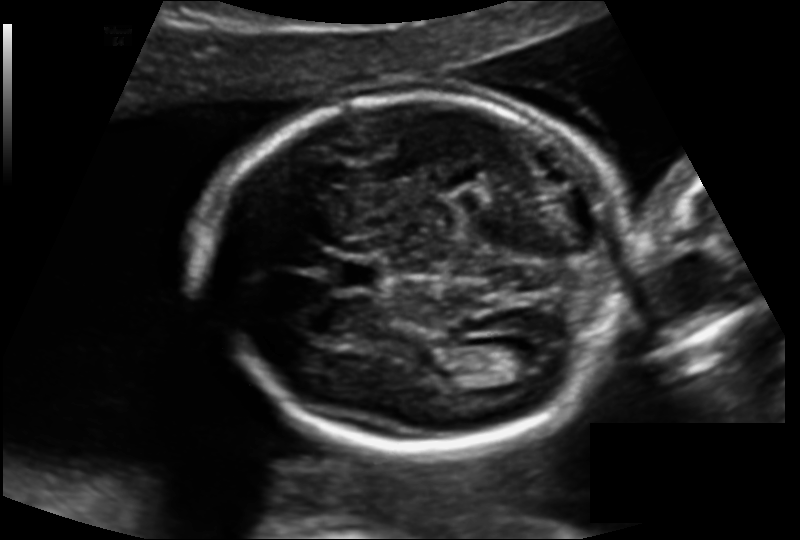
Fetal head ultrasound. Image width: 110.2 mm. Locate the lateral ventricle.

Lateral ventricle: [484,337,540,374]